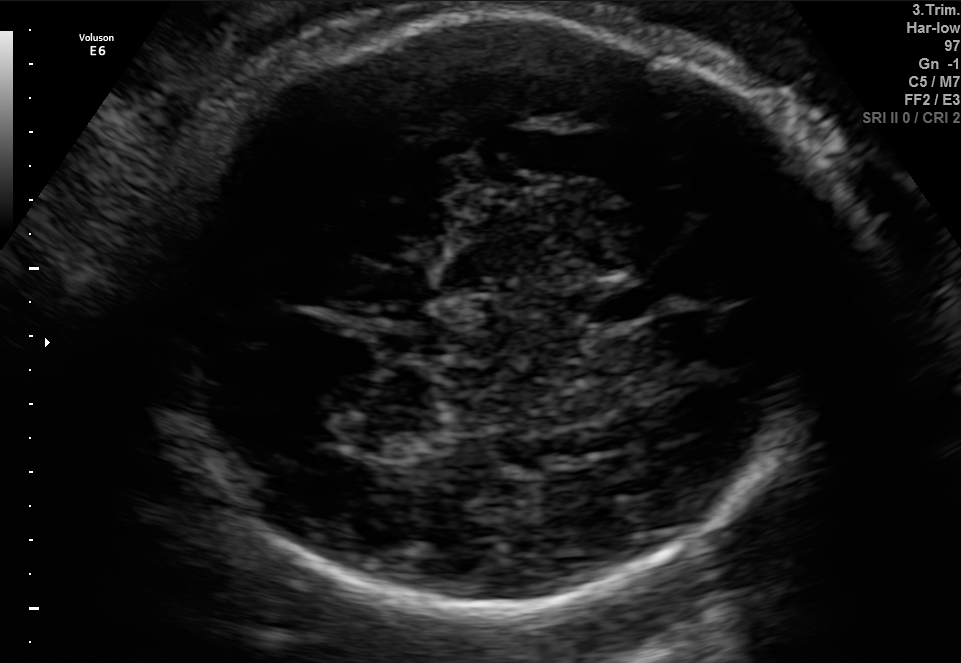
Fetal brain, trans-thalamic plane. Where is the cavum septum pellucidum?

CSP bounding box: [578,281,657,336]